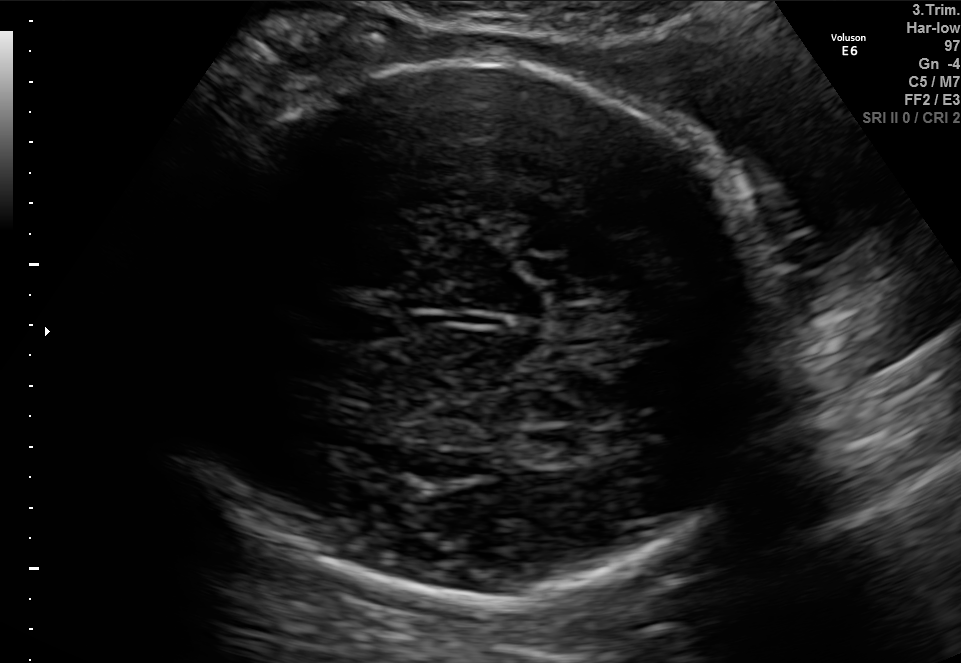
In this fetal brain, trans-thalamic plane, give the bounding box of the cavum septum pellucidum.

[318,312,403,342]